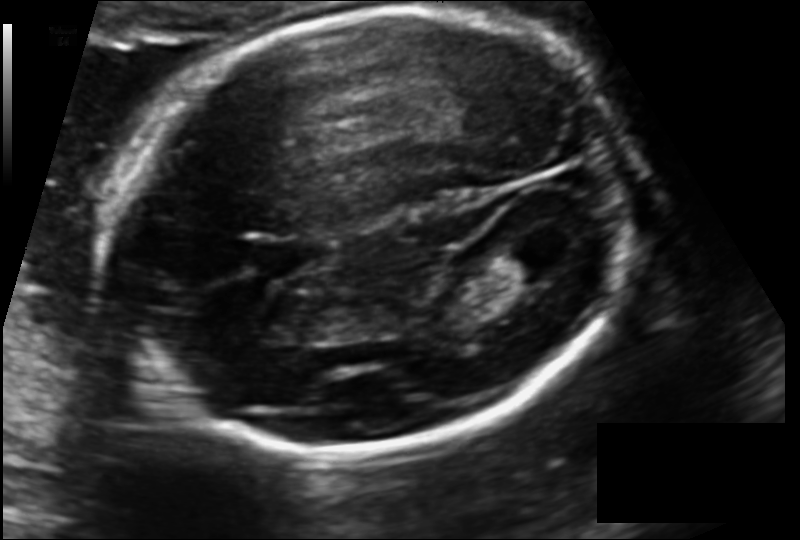
In this fetal head ultrasound, give the bounding box of the fetal head. Image width: 105.5 mm.

[111,9,637,453]